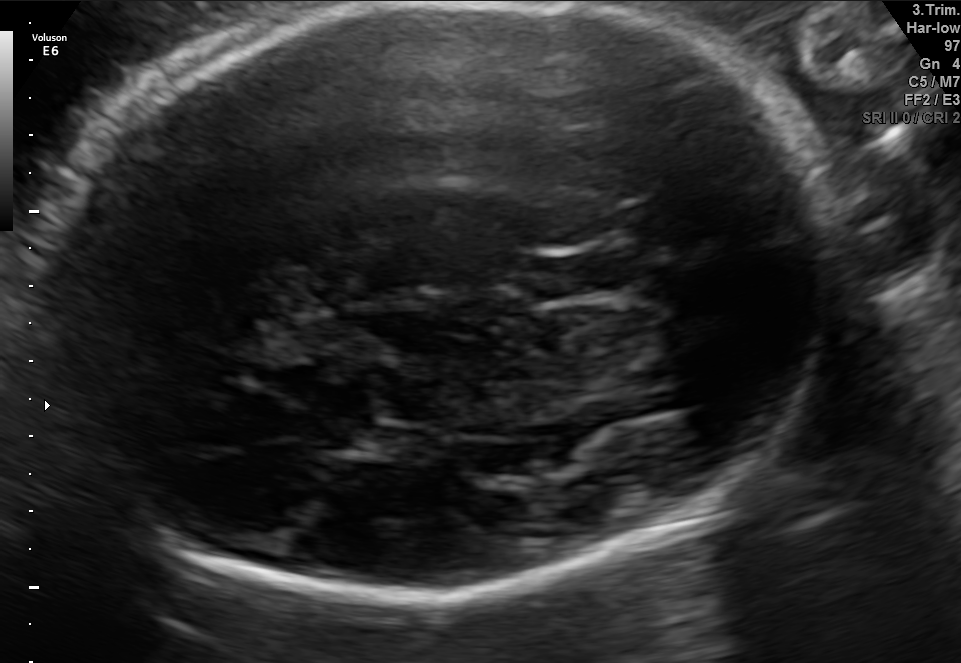
Fetal brain, trans-thalamic plane. Locate the fetal head.

Head: [37,3,840,596]